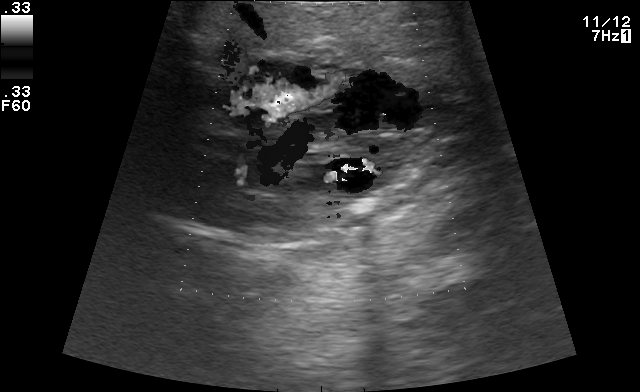
Identify the standard plane in this ultrasound image: fetal abdomen, fetal brain, fetal femur, fetal thorax, maternal cervix, or other. If it's fetal brain and one of the three standard brain planes (trans-thalamic, trans-cerebellum, trans-ventricular), name which.

Other